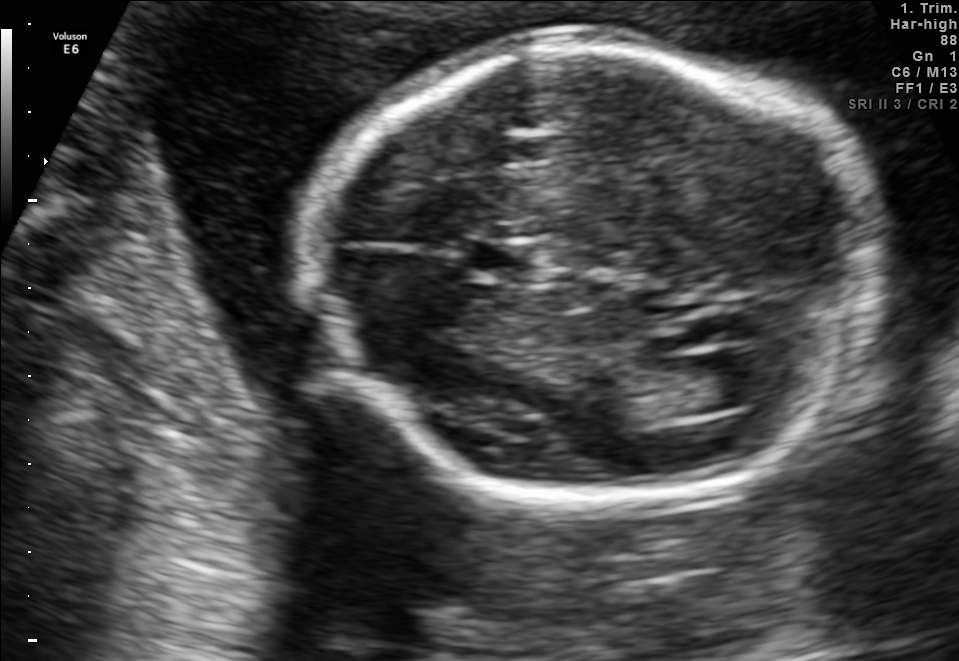
In this fetal brain, trans-ventricular plane, give the bounding box of the lateral ventricle.

[690,340,793,415]